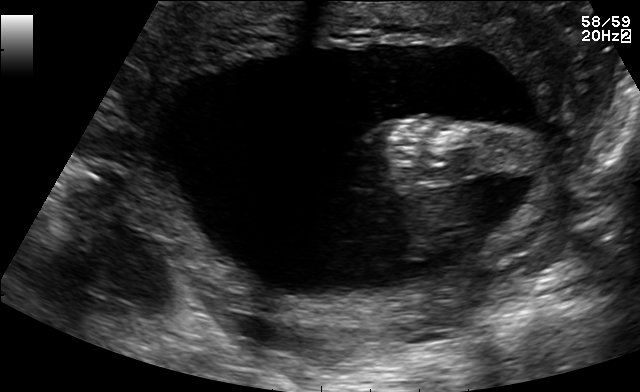
Which standard ultrasound plane is shown: fetal abdomen, fetal brain, fetal femur, fetal thorax, maternal cervix, or other? If it's fetal brain and one of the three standard brain planes (trans-thalamic, trans-cerebellum, trans-ventricular), name which.

Other